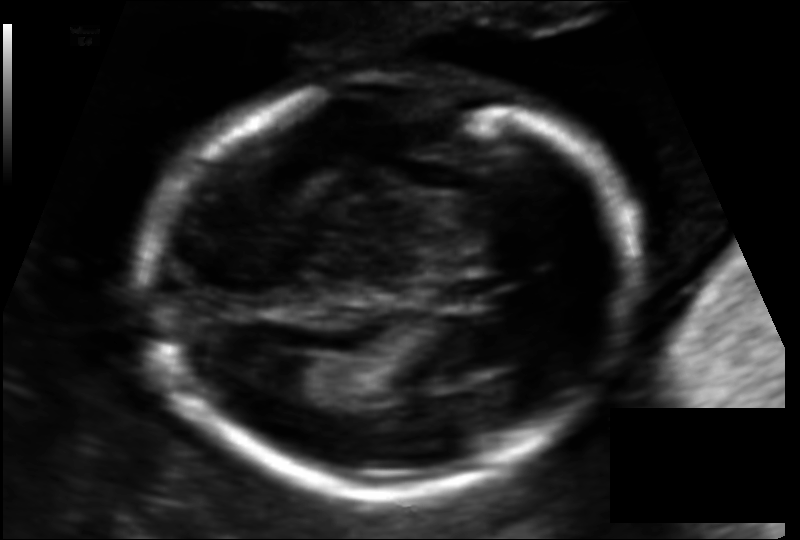
From this fetal ultrasound, estimate the head circumference (image width 92.3 mm).

Head circumference: 170.9 mm.